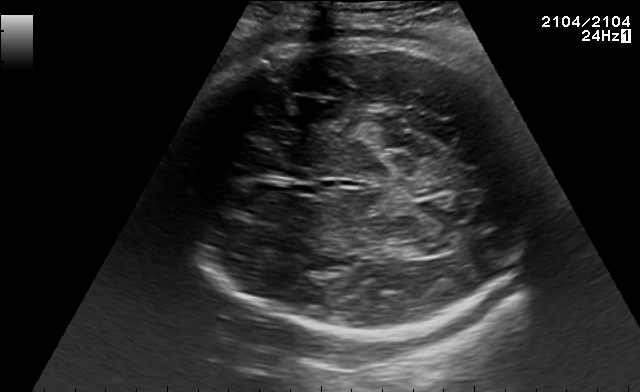
Fetal brain, trans-thalamic plane. Where is the cavum septum pellucidum?

CSP bounding box: [293,185,317,194]